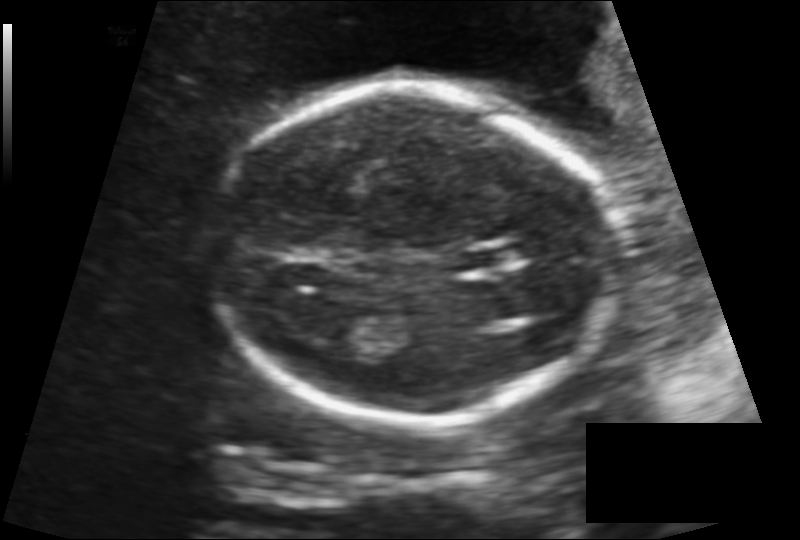
Fetal head ultrasound. Image width: 110.1 mm. Locate the fetal head.

Head: [215,89,616,426]